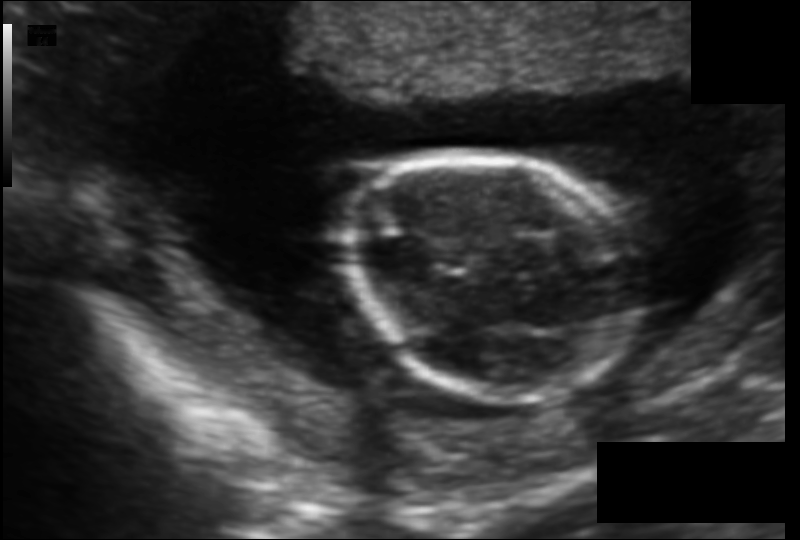
Estimate the fetal head circumference from this 2D ultrasound. Image width: 92.1 mm.

Head circumference: 99.4 mm.